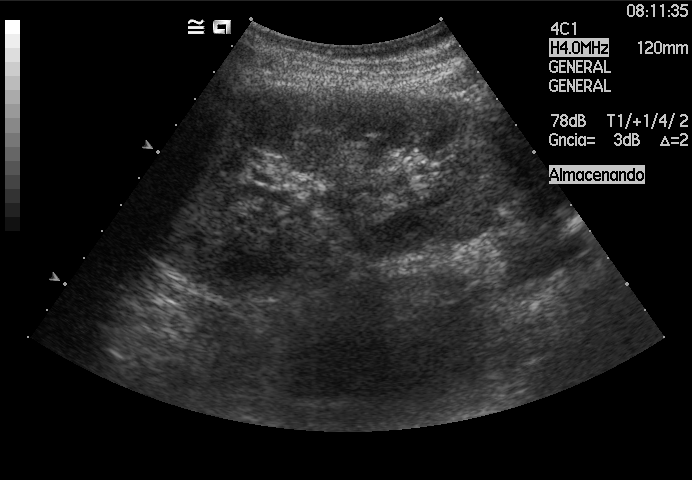
This is a 2D ultrasound frame. Does it show fetal abdomen, fetal brain, fetal femur, fetal thorax, maternal cervix, or other? If it's fetal brain and one of the three standard brain planes (trans-thalamic, trans-cerebellum, trans-ventricular), name which.

Other